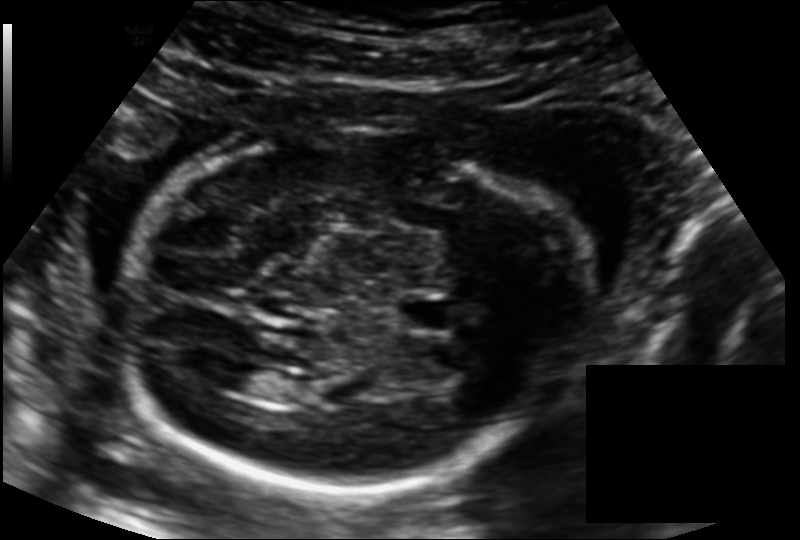
Fetal head ultrasound. Image width: 111.3 mm. Give [x1,y1,x2,y2] bounding boxes for each visible structure among: fetal head, CSP, LV.

Head: [118,125,588,489]
CSP: [400,298,453,331]
Lateral ventricle: [215,360,271,398]